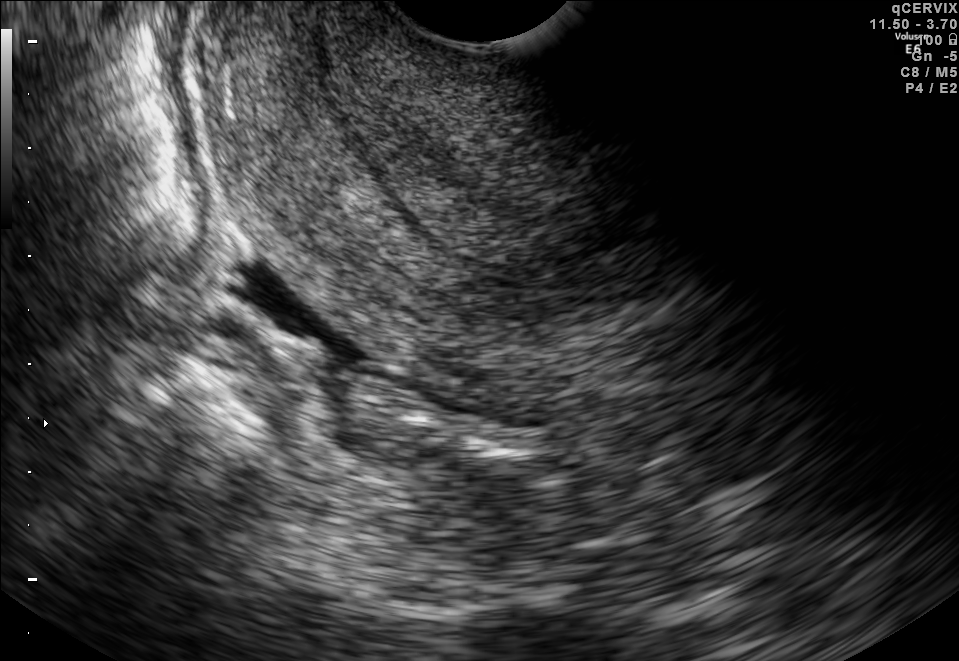
Classify this ultrasound image as one of these — fetal abdomen, fetal brain, fetal femur, fetal thorax, maternal cervix, or other. If it's fetal brain and one of the three standard brain planes (trans-thalamic, trans-cerebellum, trans-ventricular), name which.

Maternal cervix